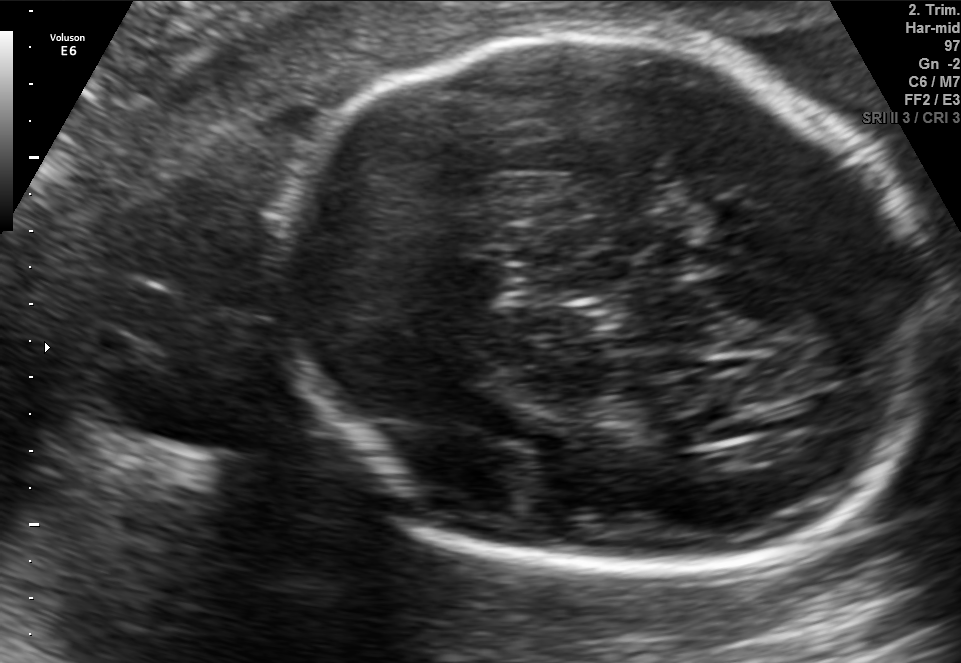
This is a 2D ultrasound frame. Does it show fetal abdomen, fetal brain, fetal femur, fetal thorax, maternal cervix, or other? If it's fetal brain and one of the three standard brain planes (trans-thalamic, trans-cerebellum, trans-ventricular), name which.

Fetal brain (trans-thalamic plane)